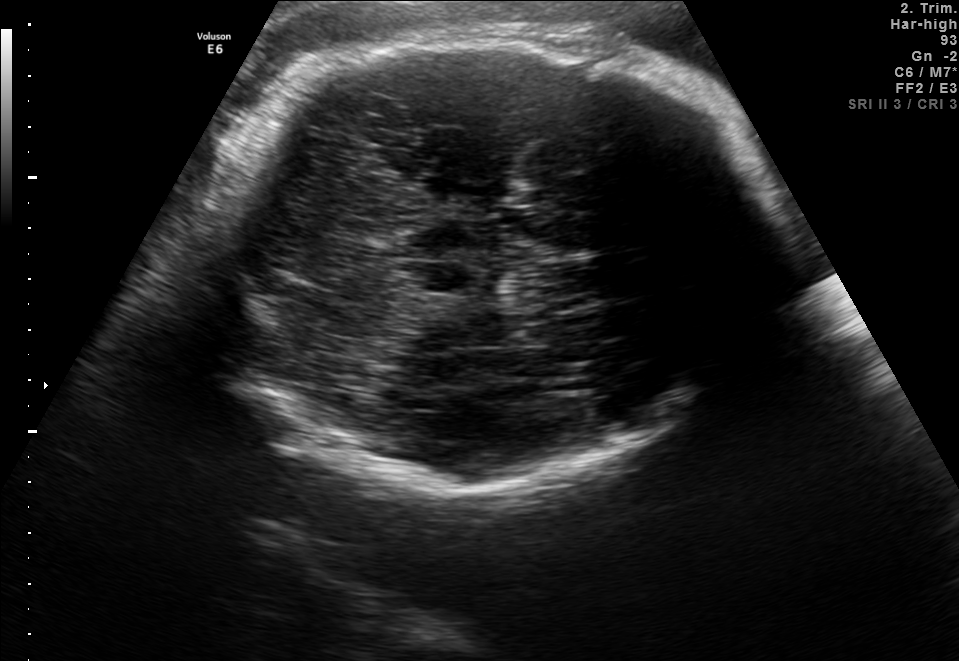
Fetal brain, trans-thalamic plane. Give [x1,y1,x2,y2] bounding boxes for each visible structure among: fetal head, CSP, LV.

Head: [206,31,773,490]